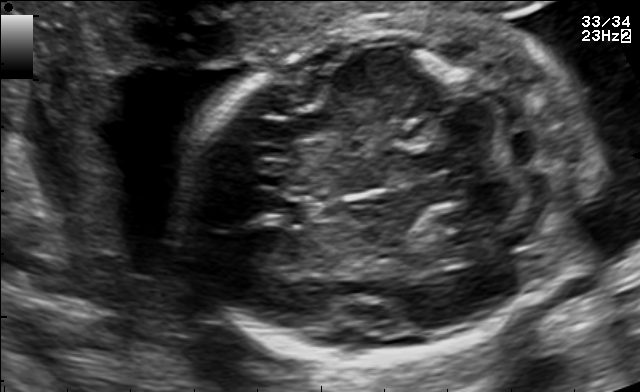
Fetal brain, trans-cerebellum plane. Locate the fetal head.

Head: [182,13,595,353]